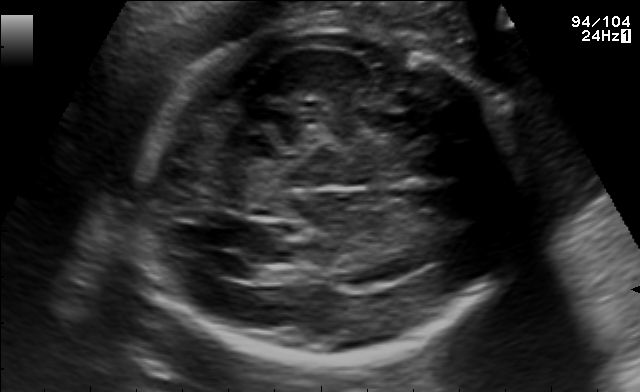
Fetal brain, trans-ventricular plane. Where is the fetal head?

Head bounding box: [124,21,544,364]